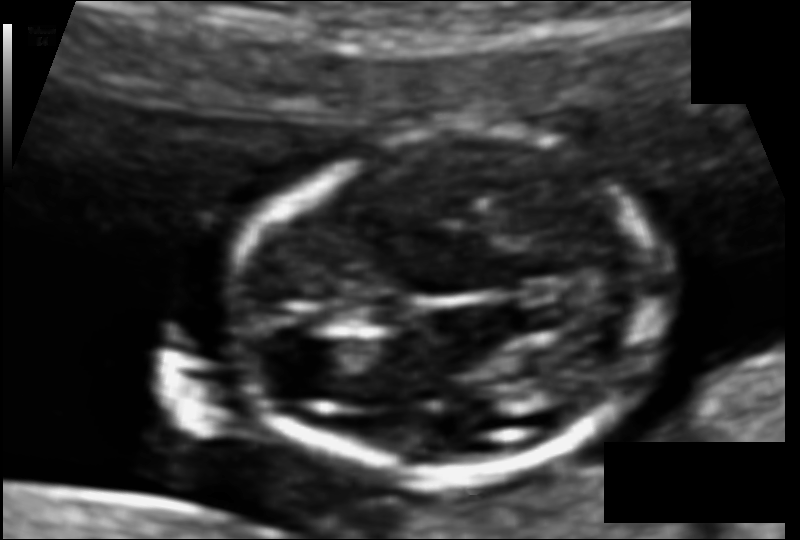
Estimate the fetal head circumference from this 2D ultrasound.

Head circumference: 95.3 mm (image width 60.3 mm).